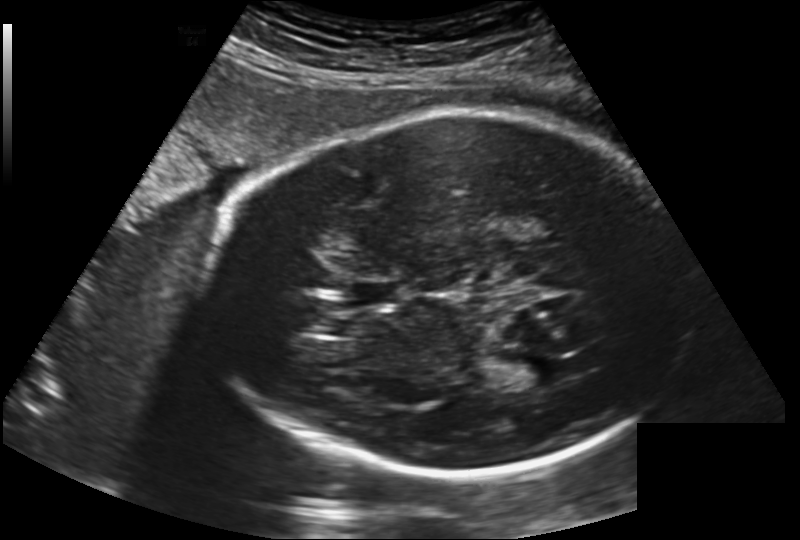
In this fetal head ultrasound, give bounding boxes for the head outline, cavum septum pellucidum (CSP), and lateral ventricle (LV), where visible. Image width: 161.7 mm.

Head: [207,111,685,476]
CSP: [352,279,401,308]
Lateral ventricle: [503,355,559,391]